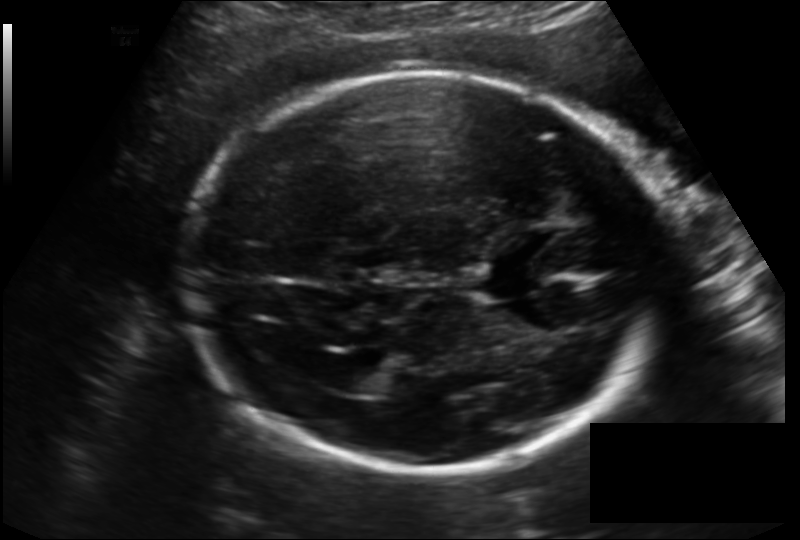
In this fetal head ultrasound, give the bounding box of the lateral ventricle. Image width: 133.1 mm.

[333,363,385,396]